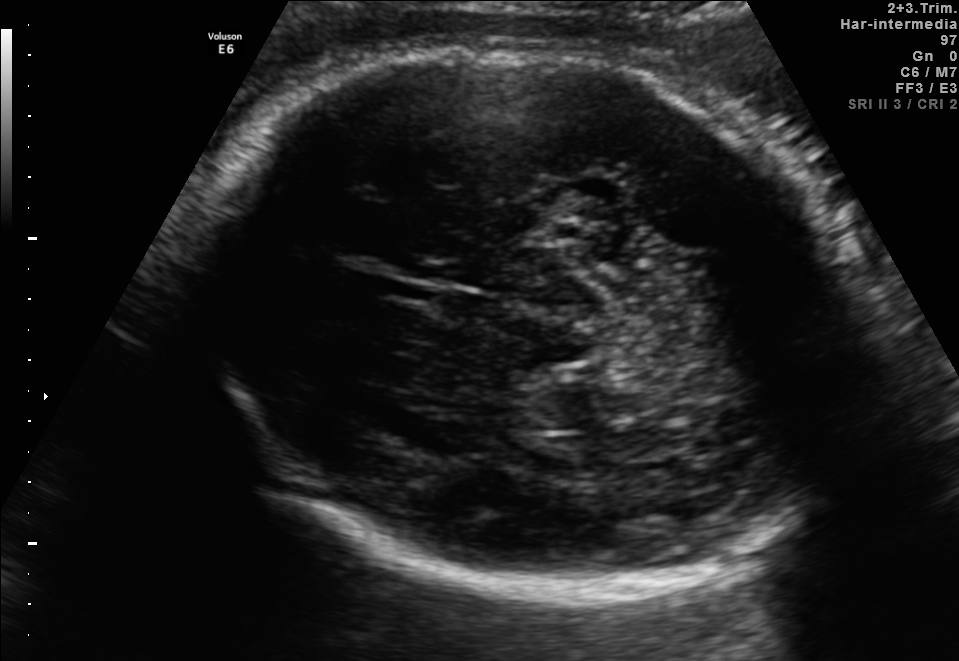
Fetal brain, trans-thalamic plane. Locate the fetal head.

Head: [192,46,863,599]